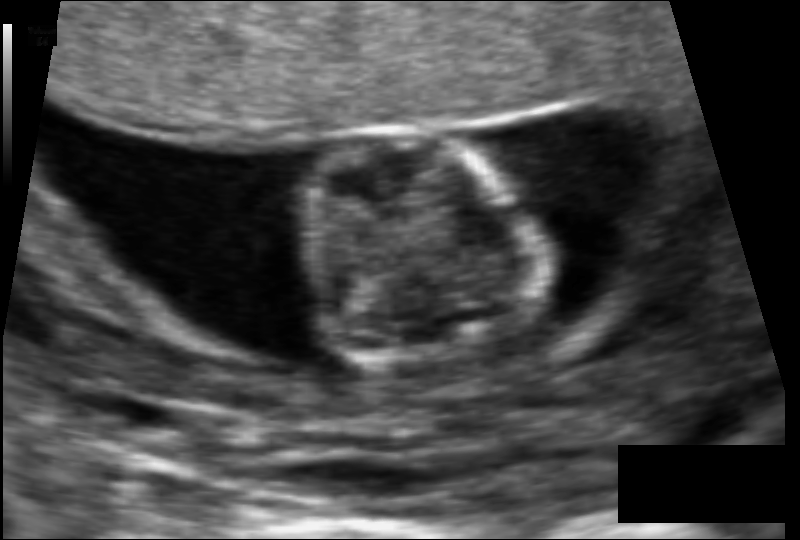
Fetal head ultrasound. Image width: 63.1 mm. Where is the fetal head?

Head bounding box: [296,128,531,373]